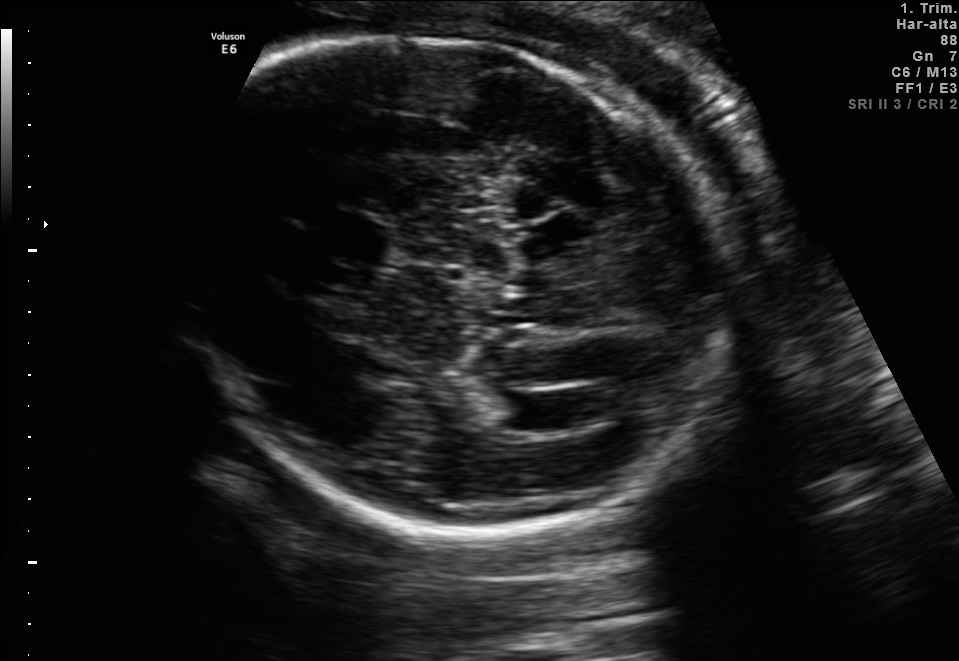
In this fetal brain, trans-ventricular plane, give the bounding box of the fetal head.

[155,28,758,545]